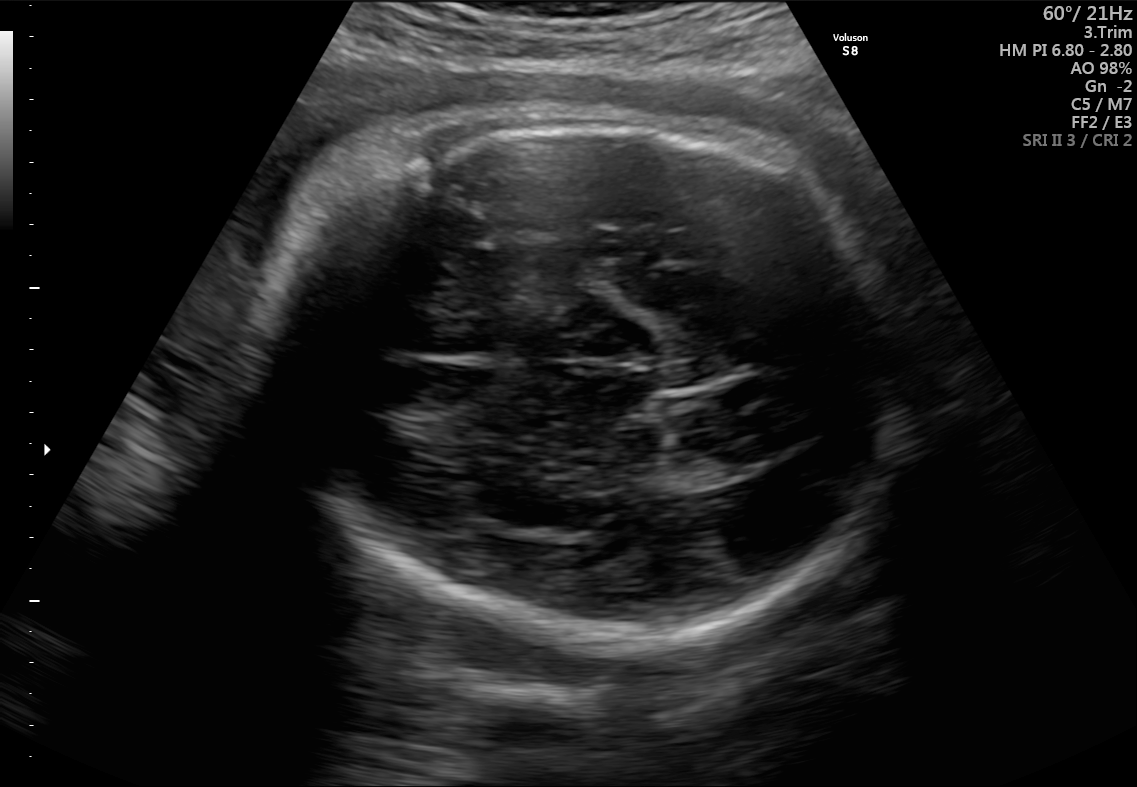
Fetal brain, trans-thalamic plane. Locate the fetal head and, if visible, the cavum septum pellucidum (CSP) and lateral ventricle (LV). Give bounding boxes as [x1,y1,x2,y2].

Head: [280,111,909,650]
Lateral ventricle: [706,430,779,486]